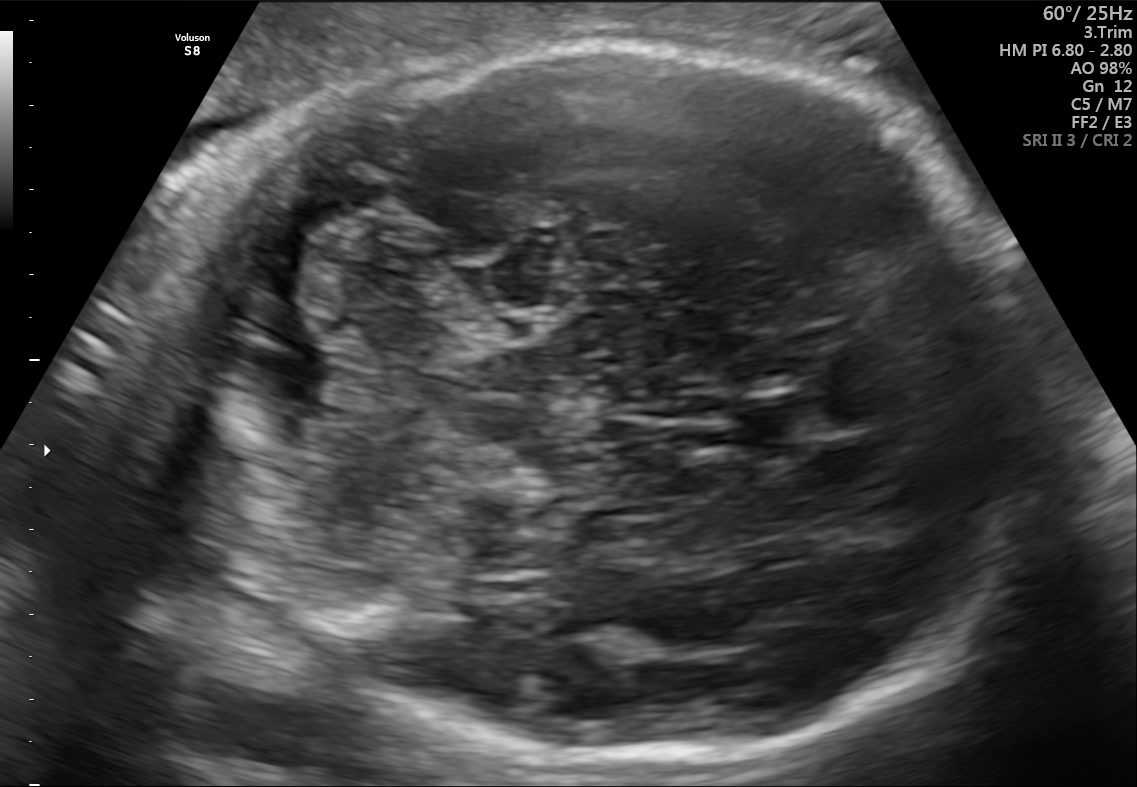
Fetal brain, trans-cerebellum plane. Where is the fetal head?

Head bounding box: [145,42,1049,760]